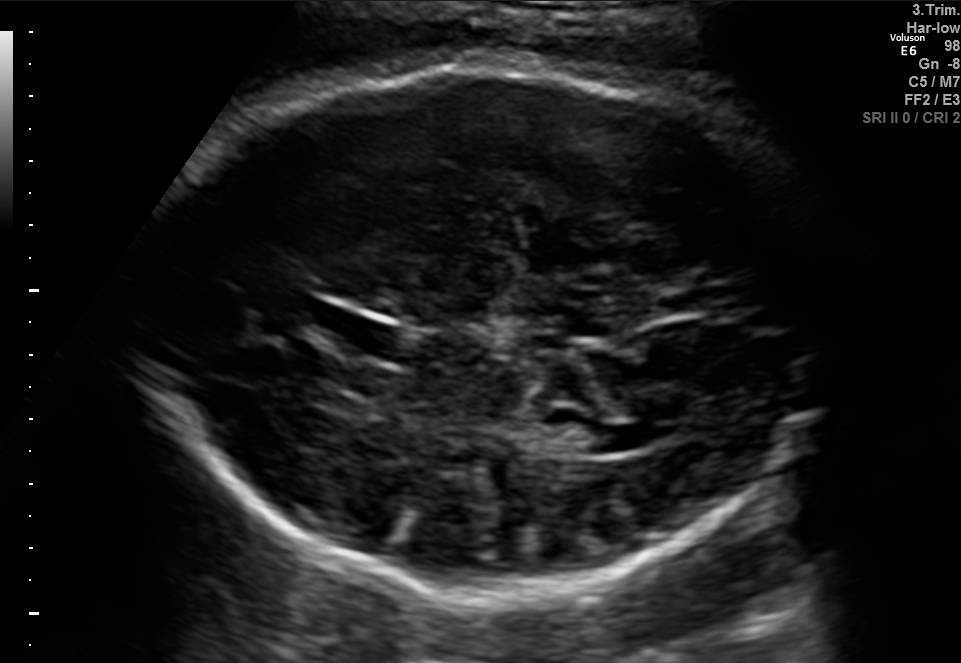
This is a 2D ultrasound frame. Does it show fetal abdomen, fetal brain, fetal femur, fetal thorax, maternal cervix, or other? If it's fetal brain and one of the three standard brain planes (trans-thalamic, trans-cerebellum, trans-ventricular), name which.

Fetal brain (trans-thalamic plane)